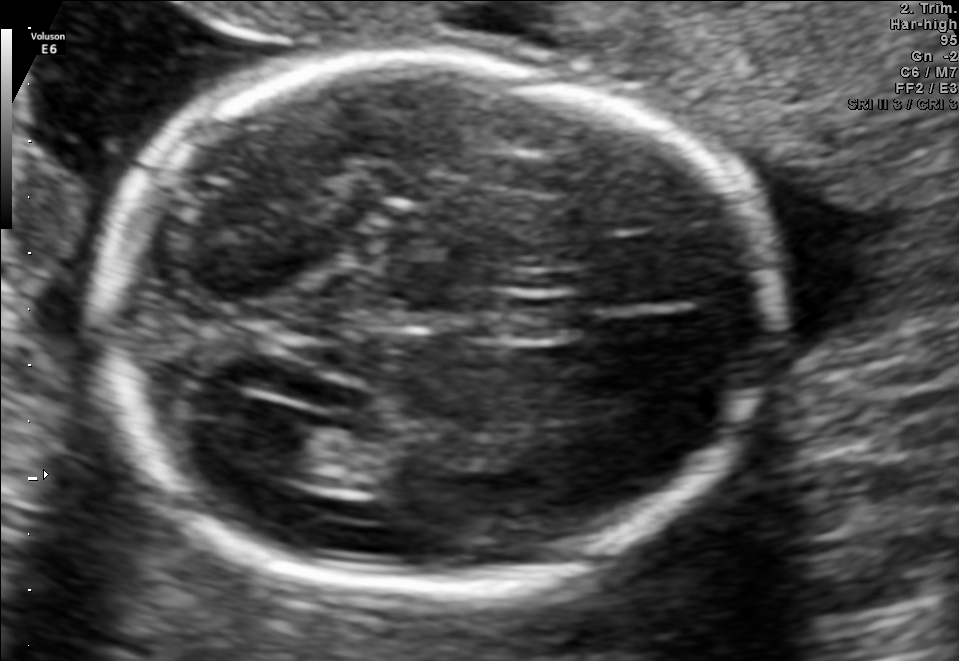
In this fetal brain, trans-ventricular plane, give the bounding box of the cavum septum pellucidum.

[466,296,593,341]